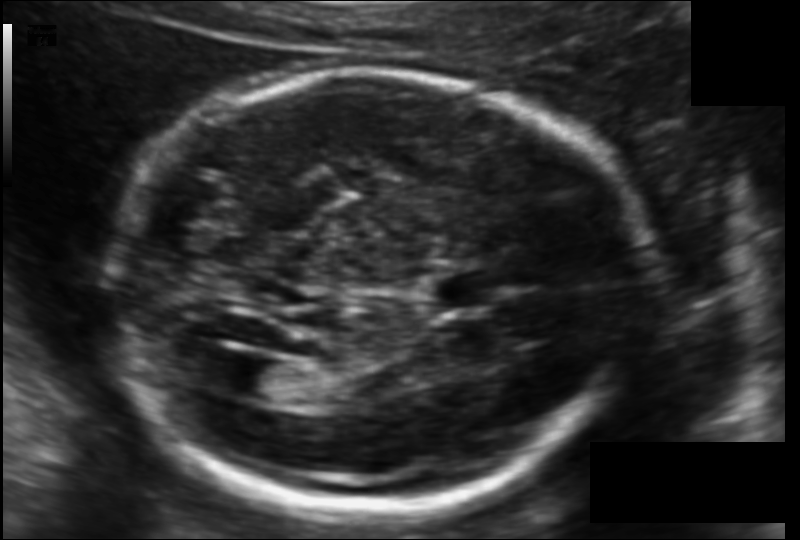
Fetal head ultrasound. Image width: 95.3 mm. Locate the cavum septum pellucidum.

CSP: [428,262,504,317]